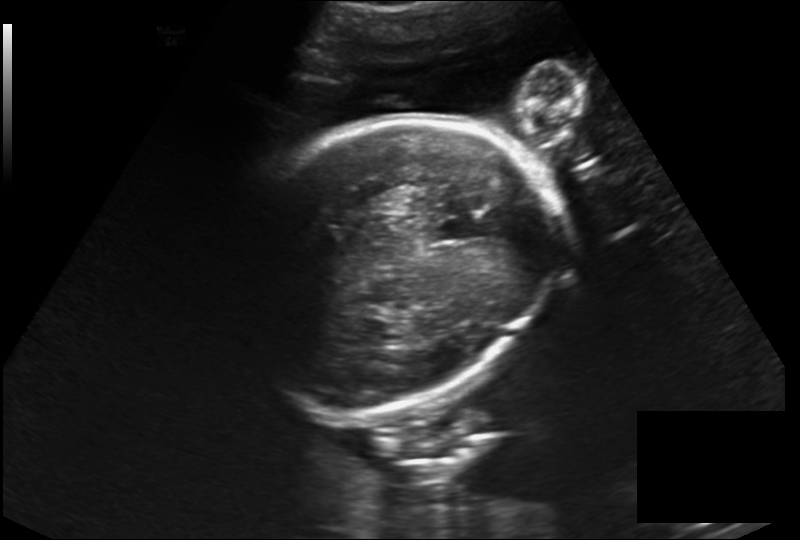
Fetal head ultrasound. Image width: 184.3 mm. Locate the fetal head and, if visible, the cavum septum pellucidum (CSP) and lateral ventricle (LV). Give bounding boxes as [x1,y1,x2,y2].

Head: [228,118,549,413]